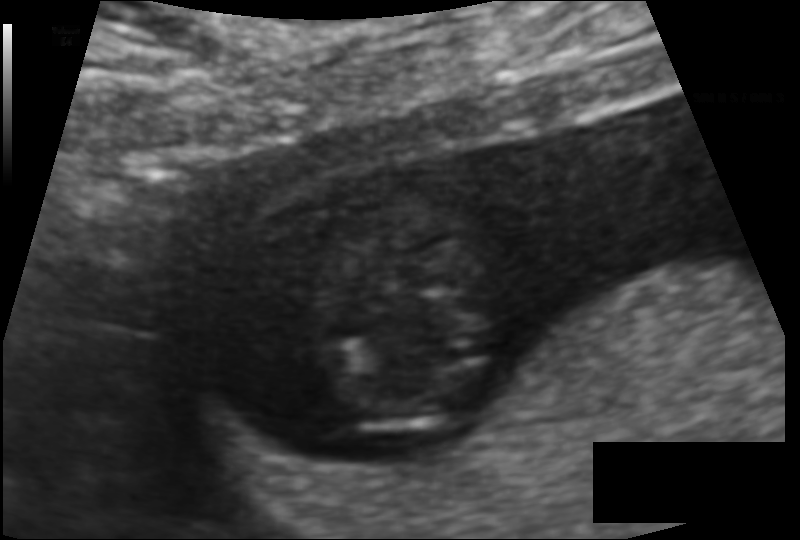
Fetal head ultrasound. Image width: 75.5 mm. Where is the fetal head?

Head bounding box: [308,199,504,435]